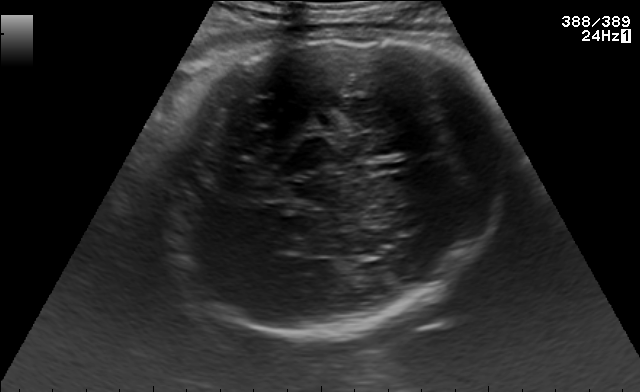
Fetal brain, trans-thalamic plane. Give [x1,y1,x2,y2] bounding boxes for each visible structure among: fetal head, CSP, LV.

Head: [152,28,508,336]